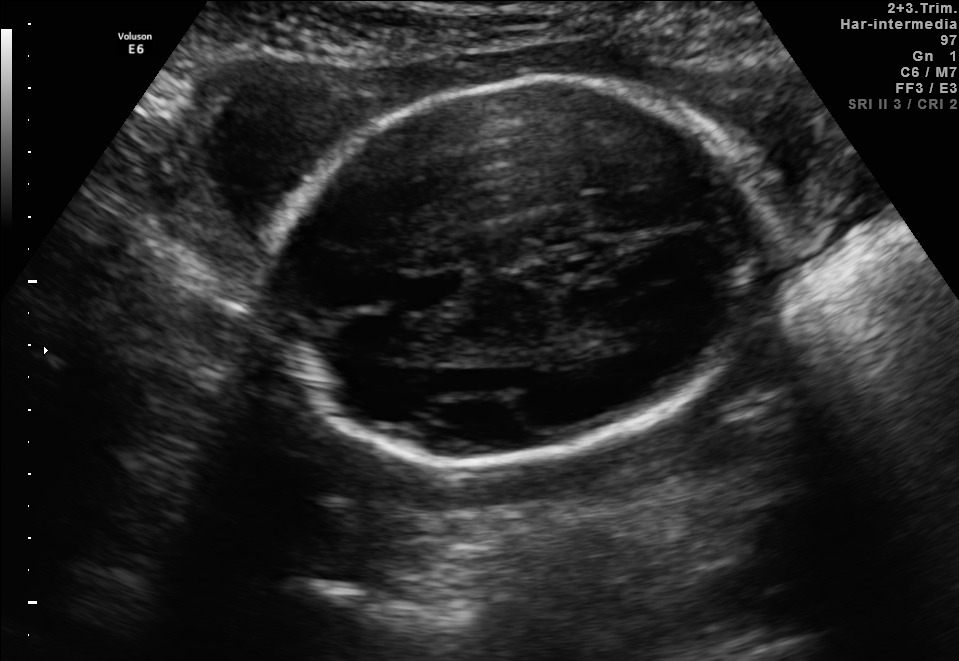
In this fetal brain, trans-thalamic plane, give the bounding box of the fetal head.

[264,80,763,469]